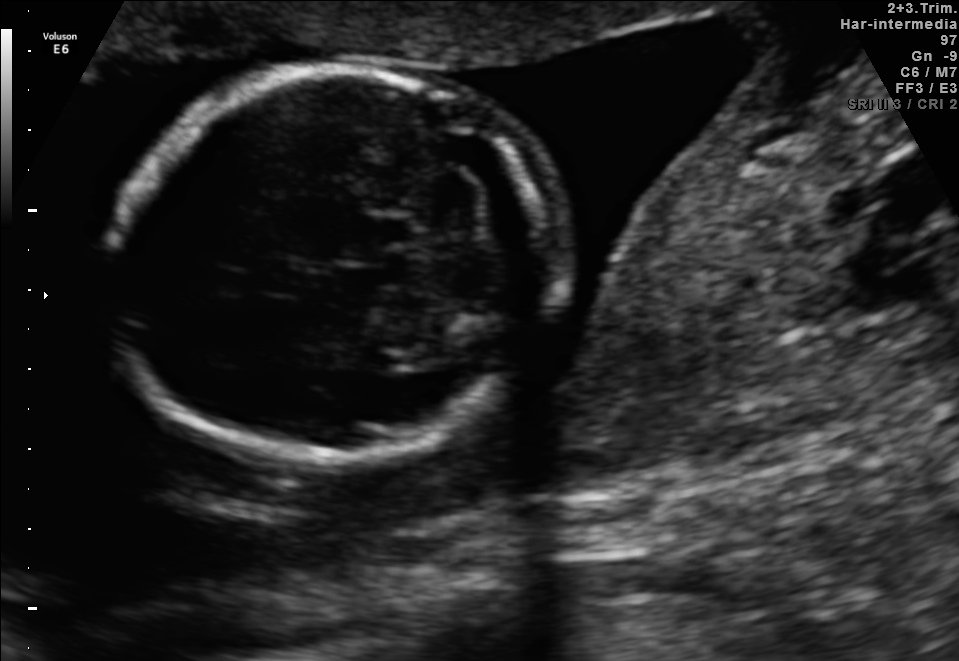
In this fetal brain, trans-cerebellum plane, give bounding boxes for the head outline, cavum septum pellucidum (CSP), and lateral ventricle (LV), where visible.

Head: [111,67,548,464]